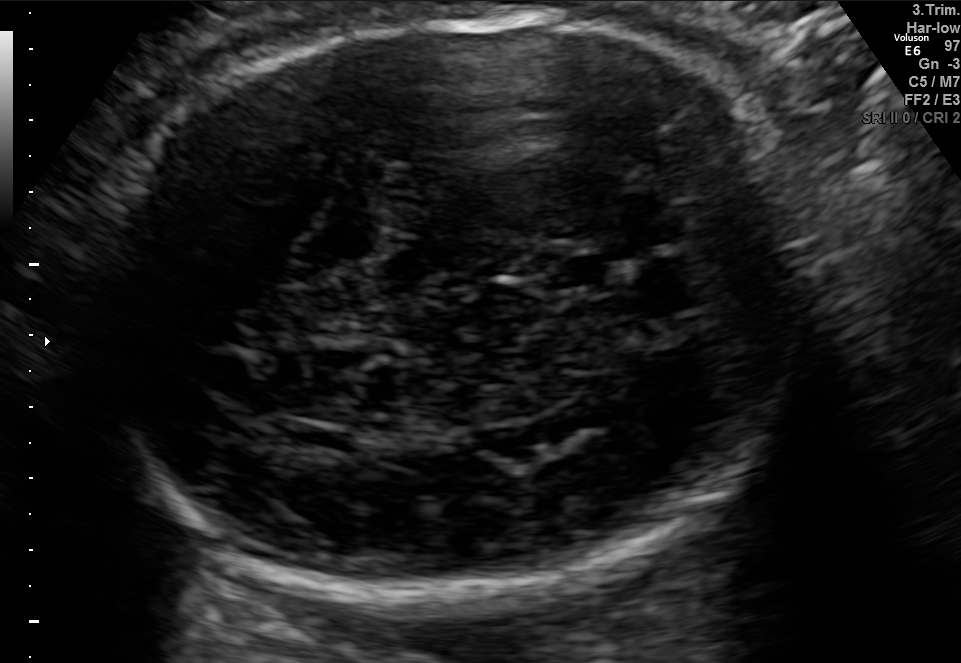
Fetal brain, trans-thalamic plane. Locate the fetal head.

Head: [86,8,815,585]